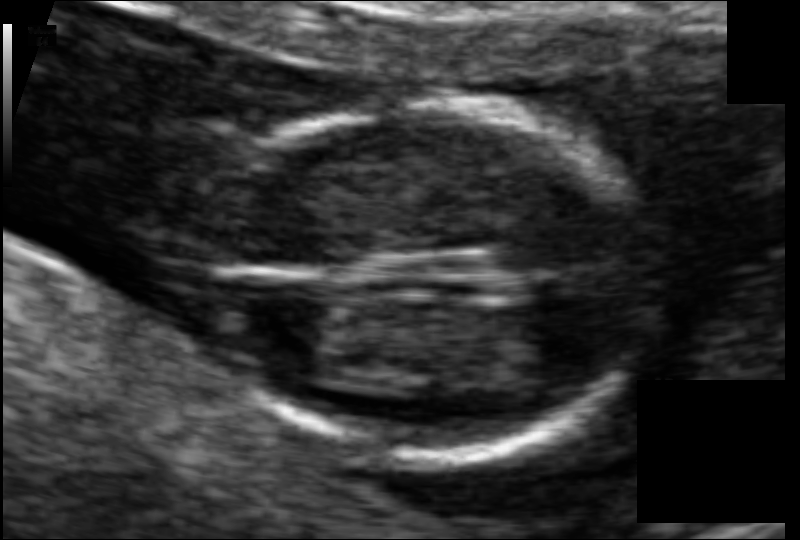
Fetal head ultrasound. Image width: 51.8 mm. Give [x1,y1,x2,y2] bounding boxes for each visible structure among: fetal head, CSP, LV.

Head: [194,103,656,460]